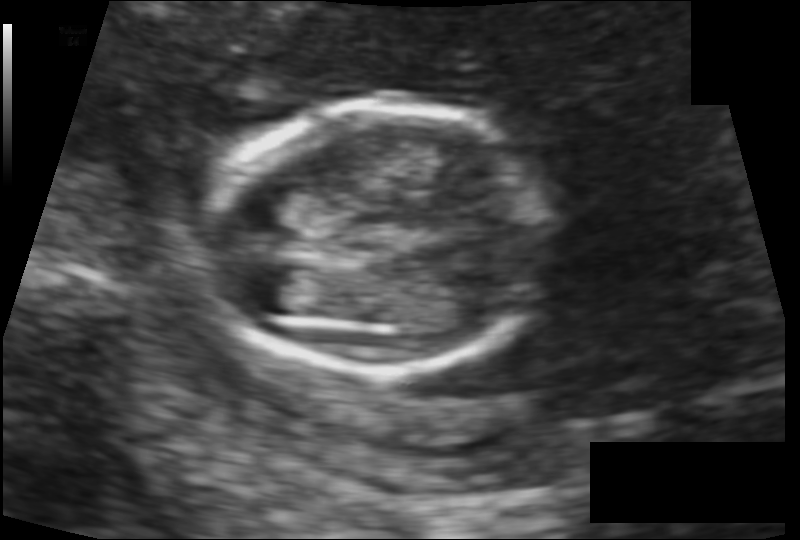
Fetal head ultrasound. Image width: 88.5 mm. Locate the fetal head and, if visible, the cavum septum pellucidum (CSP) and lateral ventricle (LV). Give bounding boxes as [x1,y1,x2,y2].

Head: [203,106,547,373]